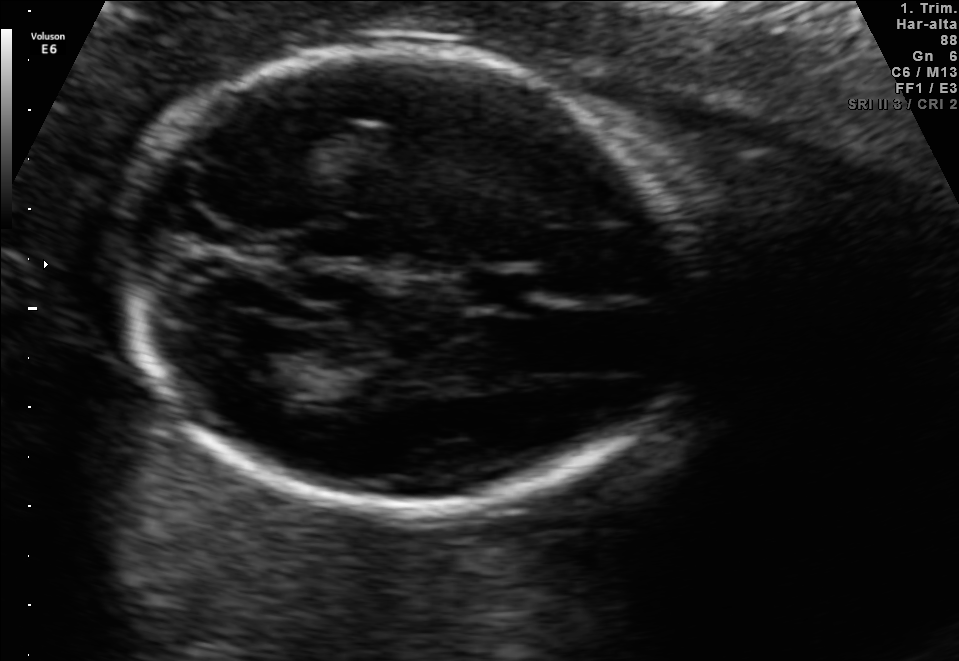
Fetal brain, trans-thalamic plane. Give [x1,y1,x2,y2] bounding boxes for each visible structure among: fetal head, CSP, LV.

Head: [111,47,702,512]
CSP: [464,273,531,307]
Lateral ventricle: [227,339,321,404]